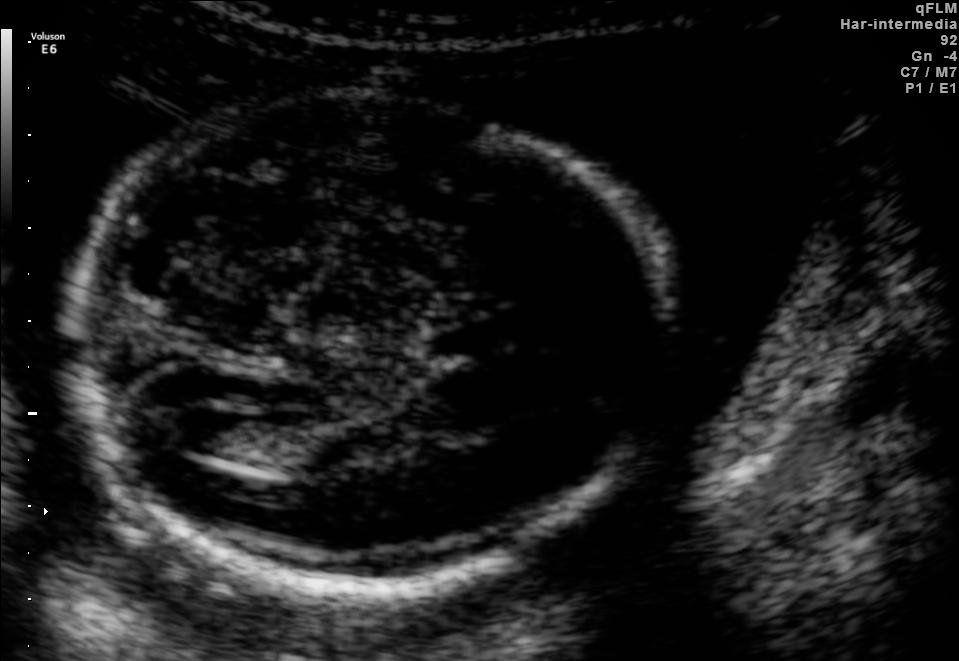
Fetal brain, trans-ventricular plane. Where is the lateral ventricle?

Lateral ventricle bounding box: [165,401,250,462]